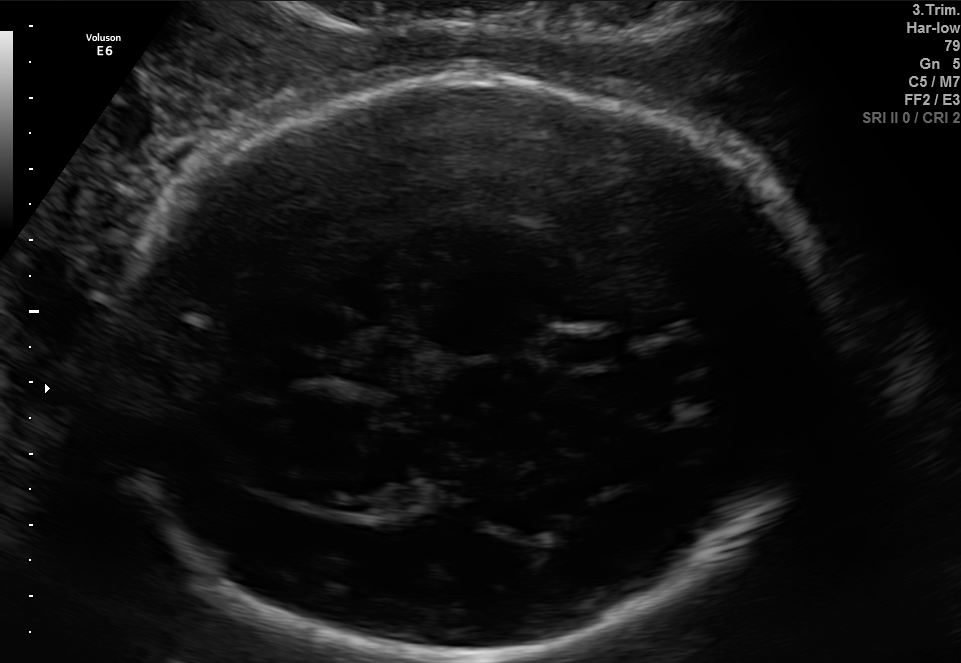
In this fetal brain, trans-thalamic plane, give the bounding box of the fetal head.

[99,69,838,660]